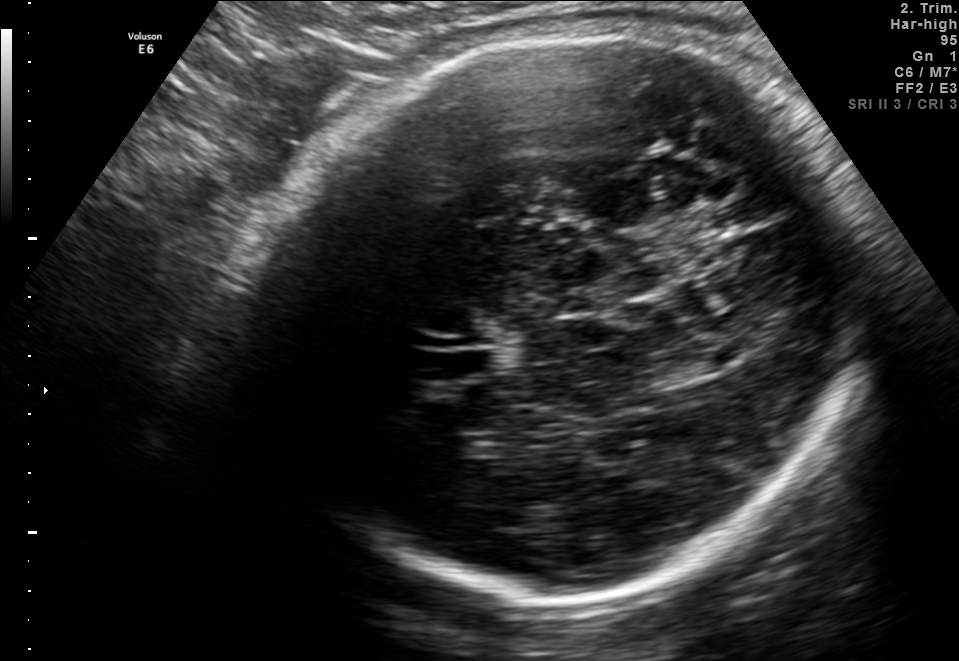
In this fetal brain, trans-thalamic plane, give the bounding box of the lateral ventricle.

[670,348,723,383]